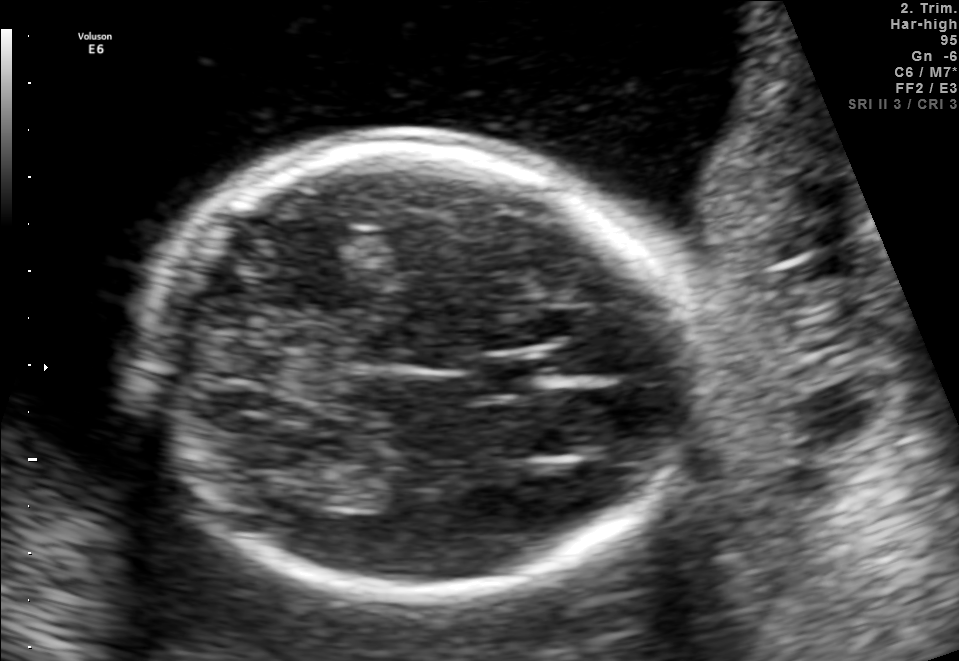
In this fetal brain, trans-thalamic plane, give the bounding box of the fetal head.

[143,143,692,592]